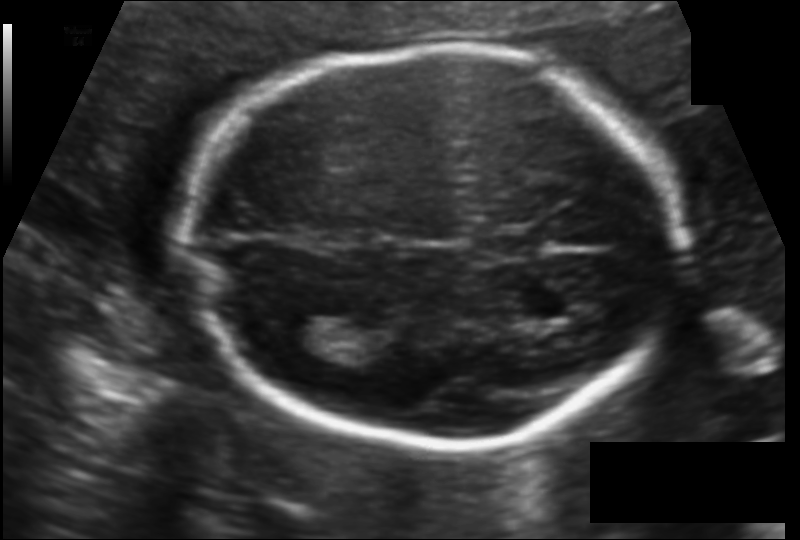
From this fetal ultrasound, estimate the head circumference (image width 99.4 mm).

Head circumference: 180.6 mm.